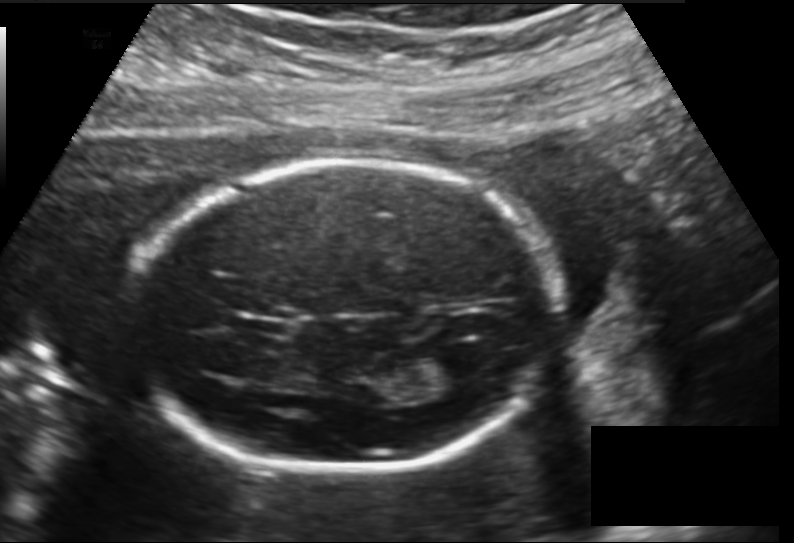
In this fetal head ultrasound, give the bounding box of the fetal head. Image width: 124.7 mm.

[130,160,556,472]